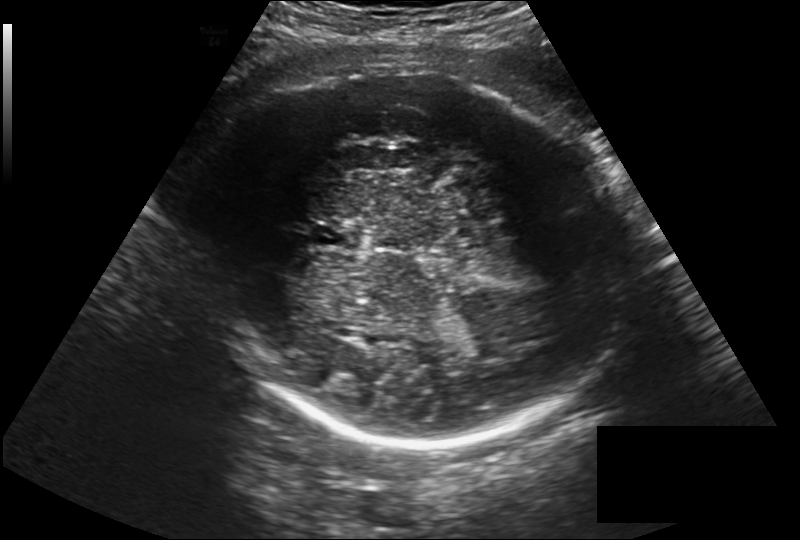
Fetal head ultrasound. Image width: 205.7 mm. Where is the fetal head?

Head bounding box: [210,74,626,446]